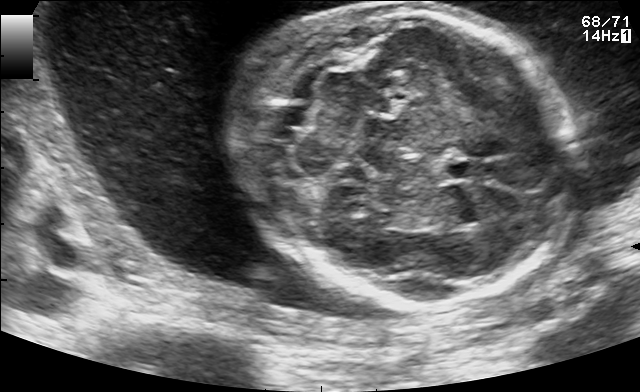
Fetal brain, trans-cerebellum plane. Locate the fetal head and, if visible, the cavum septum pellucidum (CSP) and lateral ventricle (LV). Give bounding boxes as [x1,y1,x2,y2].

Head: [238,2,579,305]